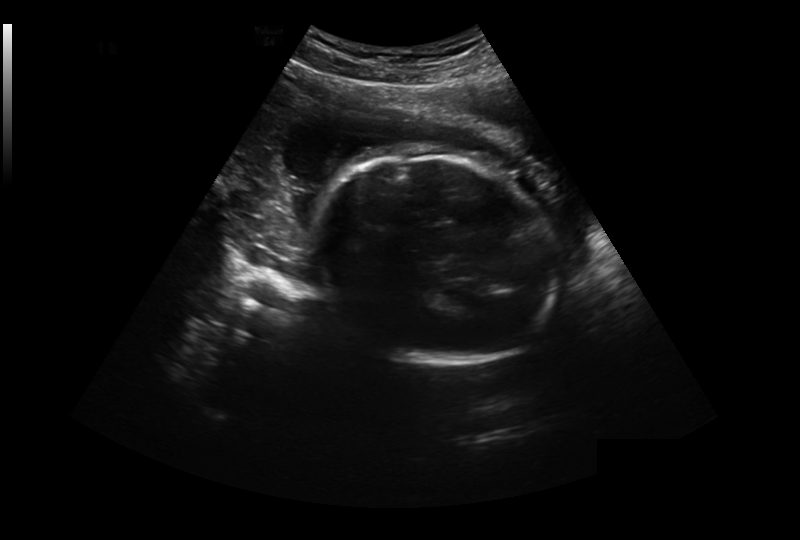
Fetal head ultrasound. Image width: 261.2 mm. Locate the fetal head and, if visible, the cavum septum pellucidum (CSP) and lateral ventricle (LV). Give bounding boxes as [x1,y1,x2,y2].

Head: [306,155,559,364]